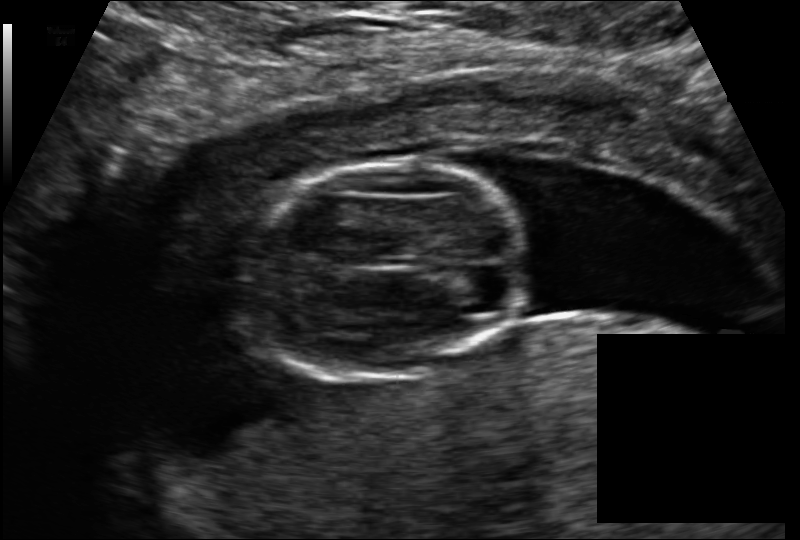
Fetal head ultrasound. Image width: 91.0 mm. Locate the fetal head.

Head: [244,162,524,378]